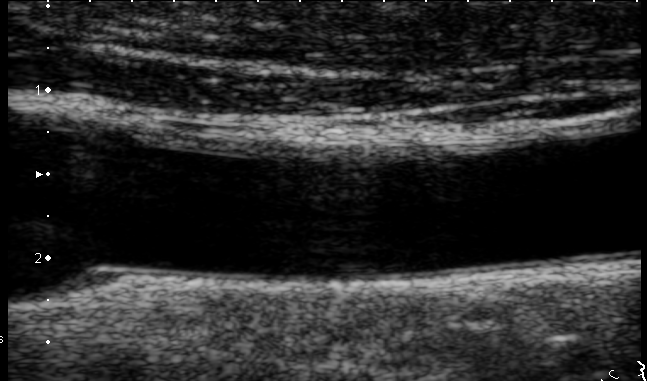
Identify the standard plane in this ultrasound image: fetal abdomen, fetal brain, fetal femur, fetal thorax, maternal cervix, or other. If it's fetal brain and one of the three standard brain planes (trans-thalamic, trans-cerebellum, trans-ventricular), name which.

Other